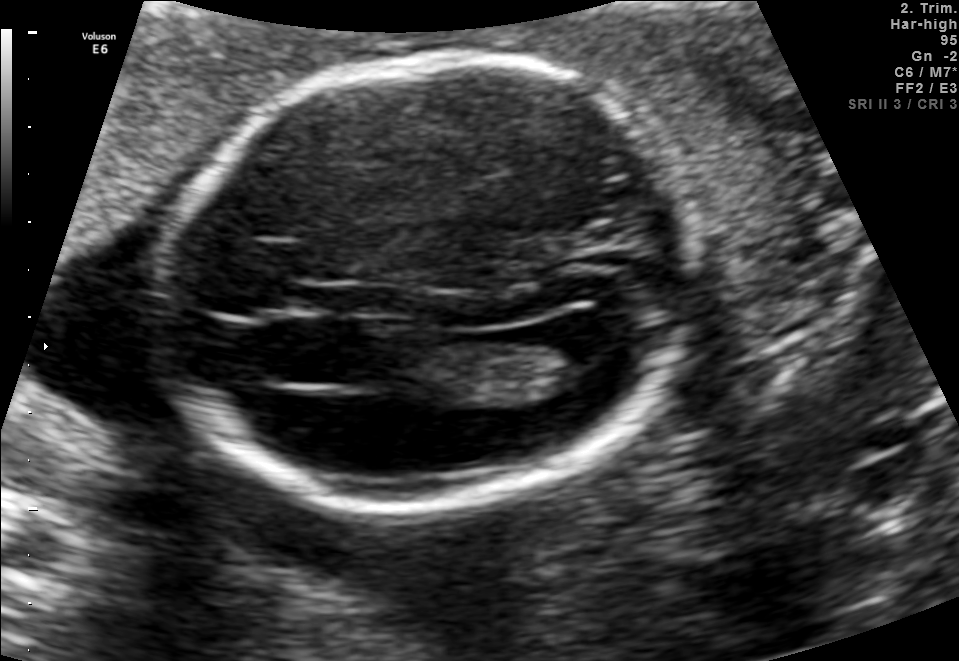
Fetal brain, trans-ventricular plane. Locate the fetal head and, if visible, the cavum septum pellucidum (CSP) and lateral ventricle (LV). Give bounding boxes as [x1,y1,x2,y2].

Head: [147,48,708,527]